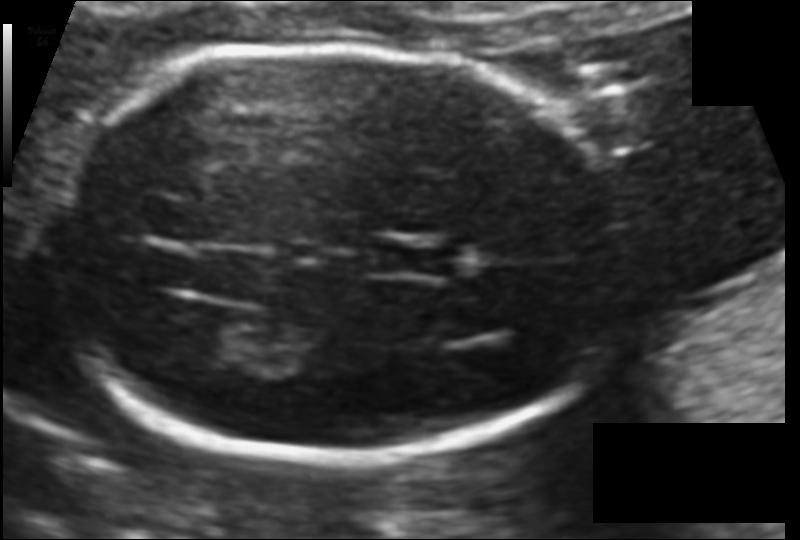
Fetal head ultrasound. Image width: 78.8 mm. Locate the fetal head and, if visible, the cavum septum pellucidum (CSP) and lateral ventricle (LV). Give bounding boxes as [x1,y1,x2,y2].

Head: [52,43,625,459]
CSP: [383,242,456,278]
Lateral ventricle: [165,307,254,367]